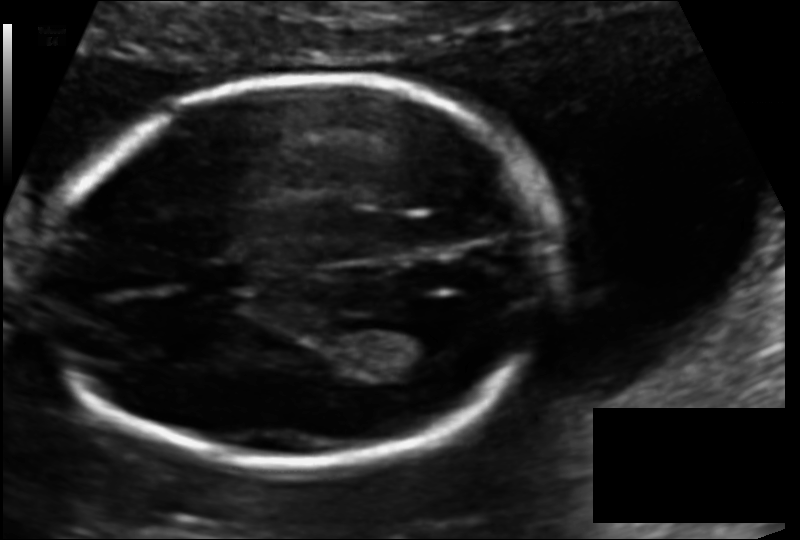
In this fetal head ultrasound, give the bounding box of the fetal head. Image width: 90.5 mm.

[53,79,549,466]